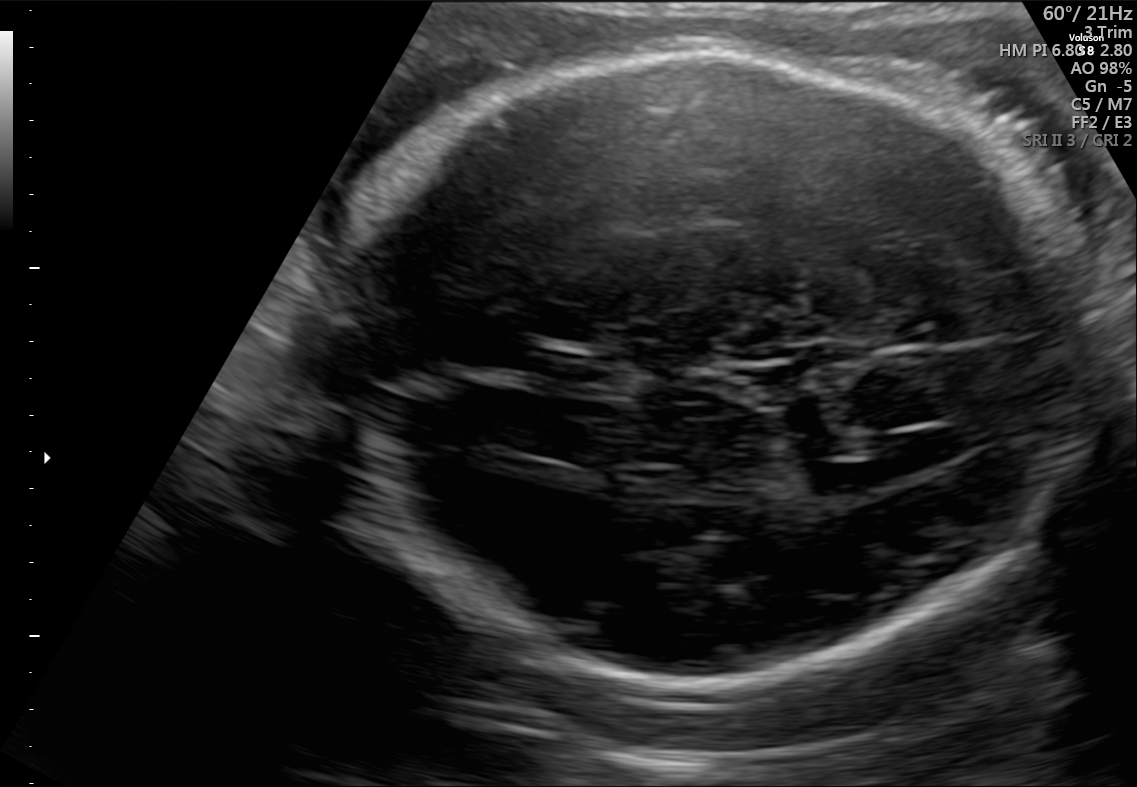
In this fetal brain, trans-ventricular plane, give bounding boxes for the head outline, cavum septum pellucidum (CSP), and lateral ventricle (LV), where visible.

Head: [315,39,1118,700]